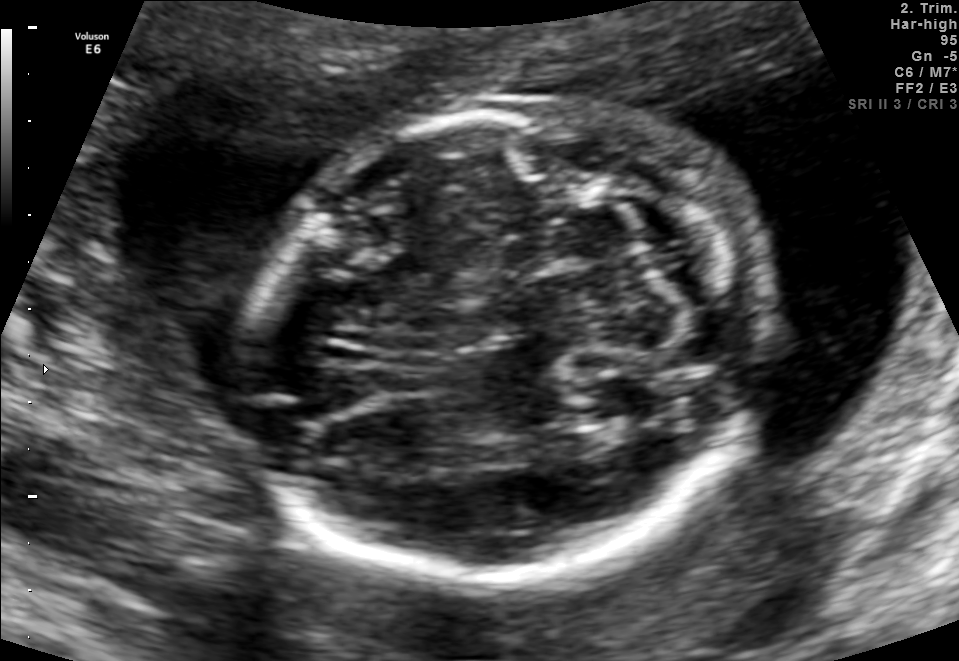
Fetal brain, trans-cerebellum plane. Give [x1,y1,x2,y2] bounding boxes for each visible structure among: fetal head, CSP, LV.

Head: [262,96,765,587]